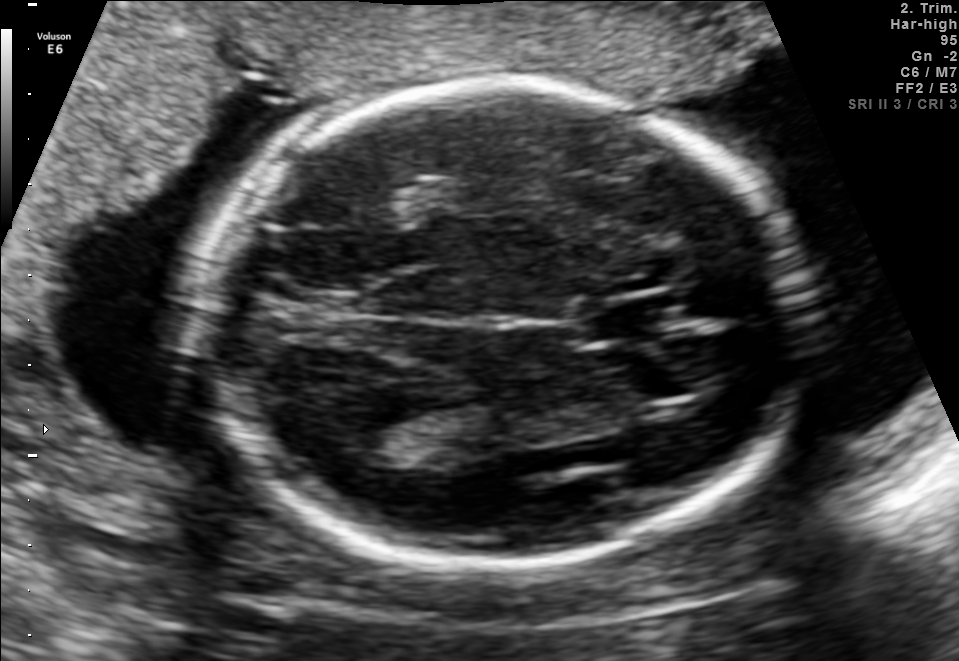
Which standard ultrasound plane is shown: fetal abdomen, fetal brain, fetal femur, fetal thorax, maternal cervix, or other? If it's fetal brain and one of the three standard brain planes (trans-thalamic, trans-cerebellum, trans-ventricular), name which.

Fetal brain (trans-thalamic plane)